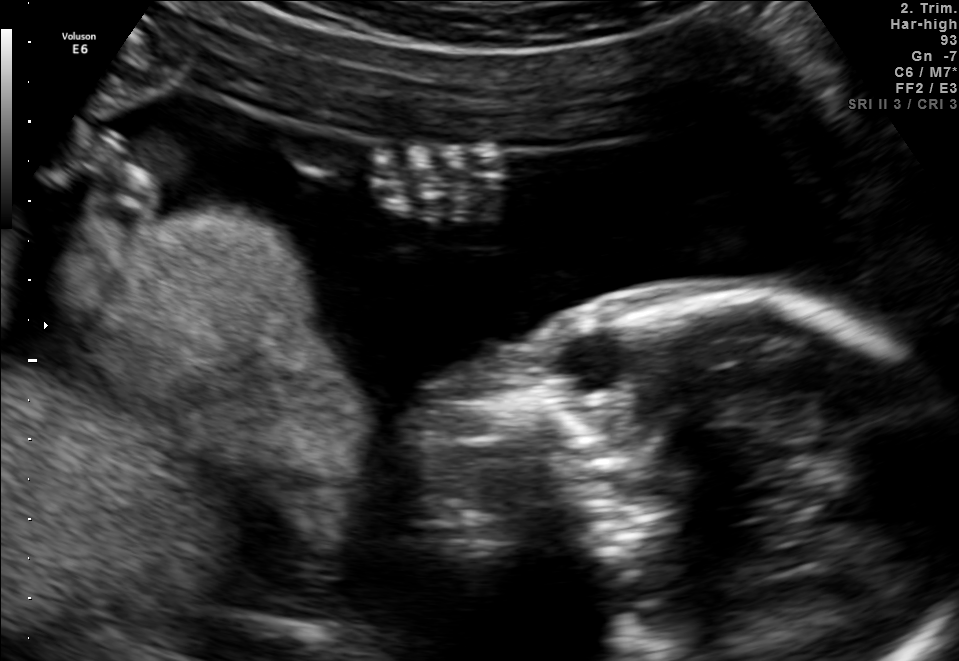
Which standard ultrasound plane is shown: fetal abdomen, fetal brain, fetal femur, fetal thorax, maternal cervix, or other? If it's fetal brain and one of the three standard brain planes (trans-thalamic, trans-cerebellum, trans-ventricular), name which.

Other